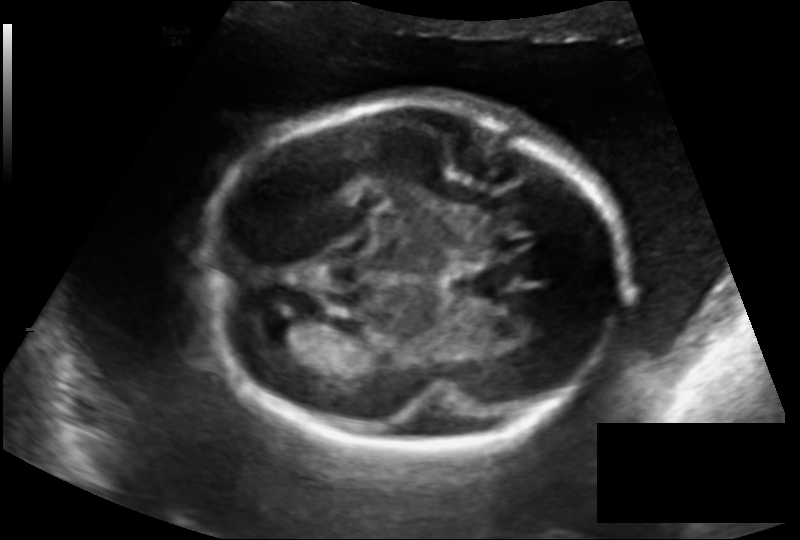
In this fetal head ultrasound, give the bounding box of the fetal head. Image width: 129.7 mm.

[207,97,620,454]